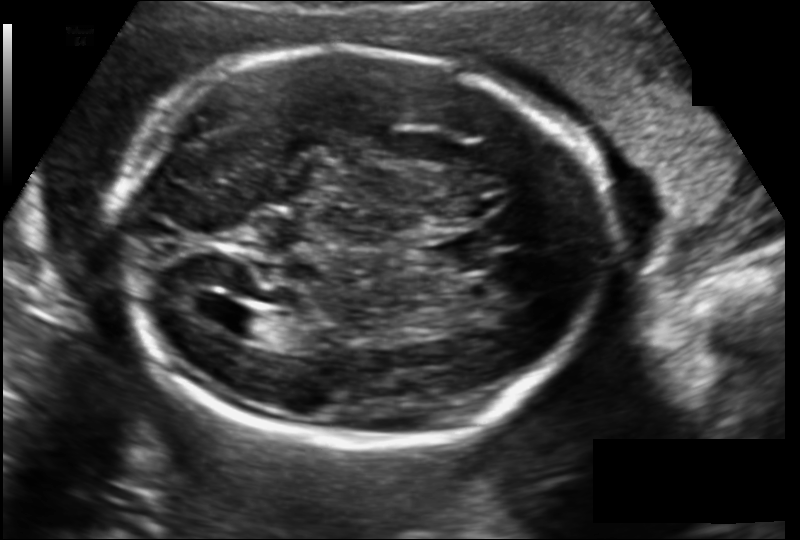
In this fetal head ultrasound, give bounding boxes for the head outline, cavum septum pellucidum (CSP), and lateral ventricle (LV), where visible. Image width: 119.2 mm.

Head: [113,48,606,443]
CSP: [425,230,487,278]
Lateral ventricle: [219,305,276,343]